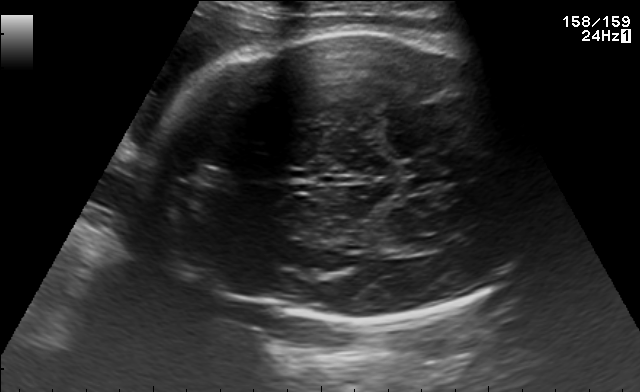
In this fetal brain, trans-thalamic plane, give the bounding box of the lateral ventricle.

[380,236,429,259]